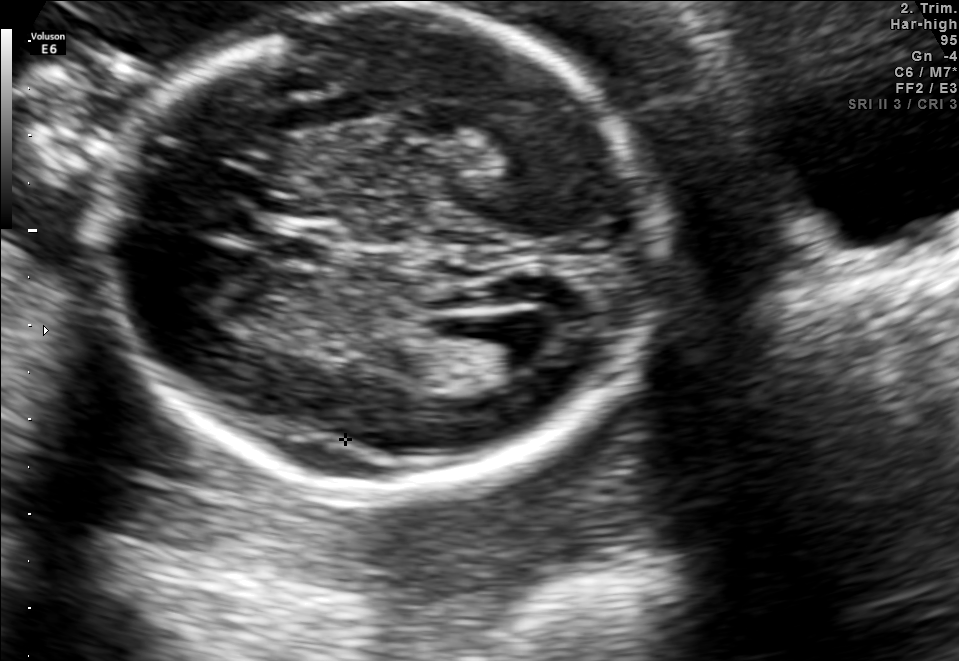
Fetal brain, trans-ventricular plane. Where is the fetal head?

Head bounding box: [96,4,673,499]